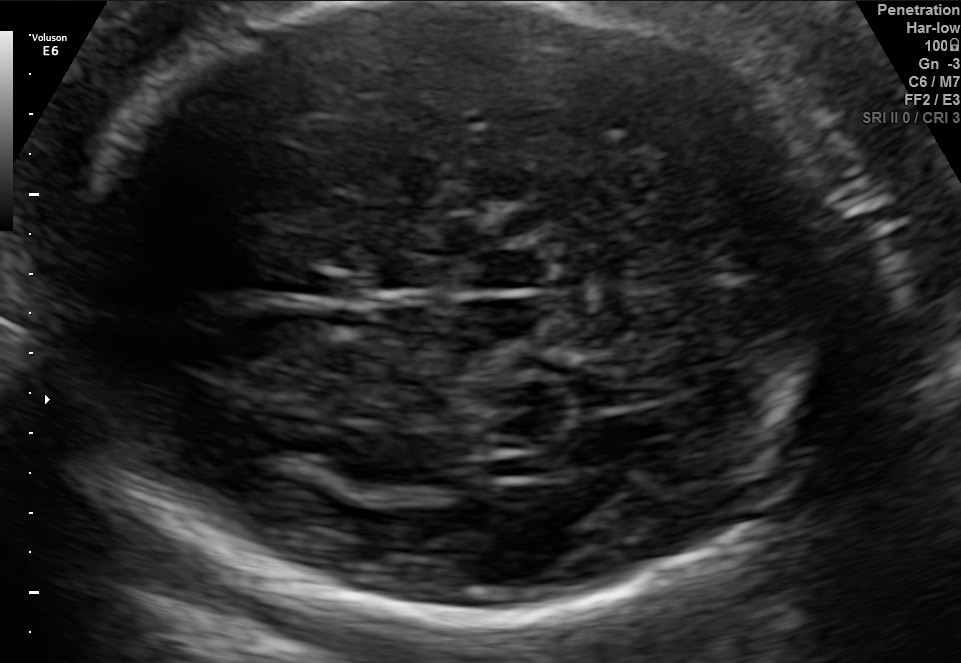
Fetal brain, trans-thalamic plane. Give [x1,y1,x2,y2] bounding boxes for each visible structure among: fetal head, CSP, LV.

Head: [44,6,869,621]